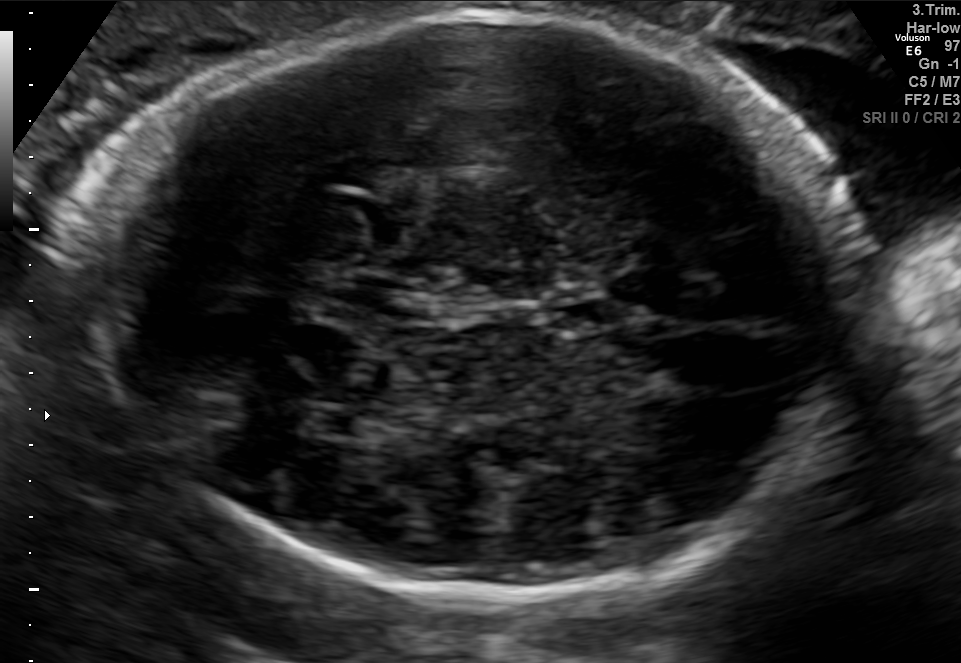
Fetal brain, trans-thalamic plane. Locate the lateral ventricle.

Lateral ventricle: [298,401,381,441]